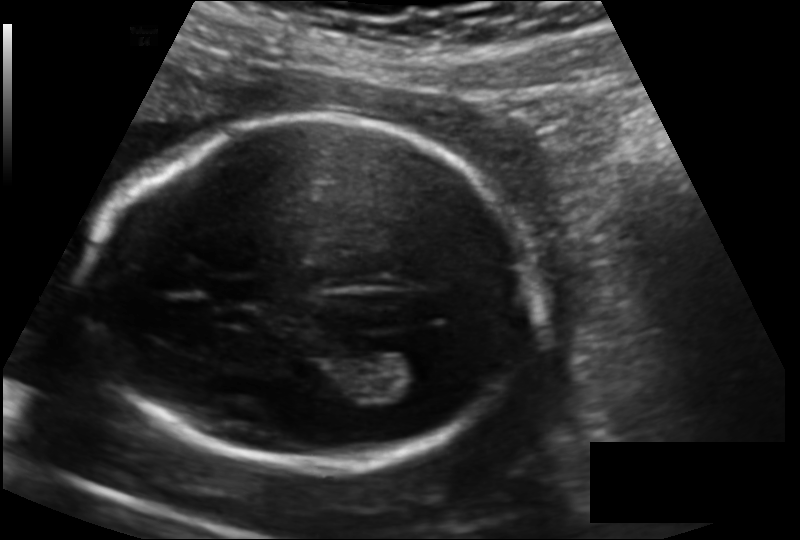
From this fetal ultrasound, estimate the head circumference (image width 111.4 mm).

Head circumference: 179.7 mm.